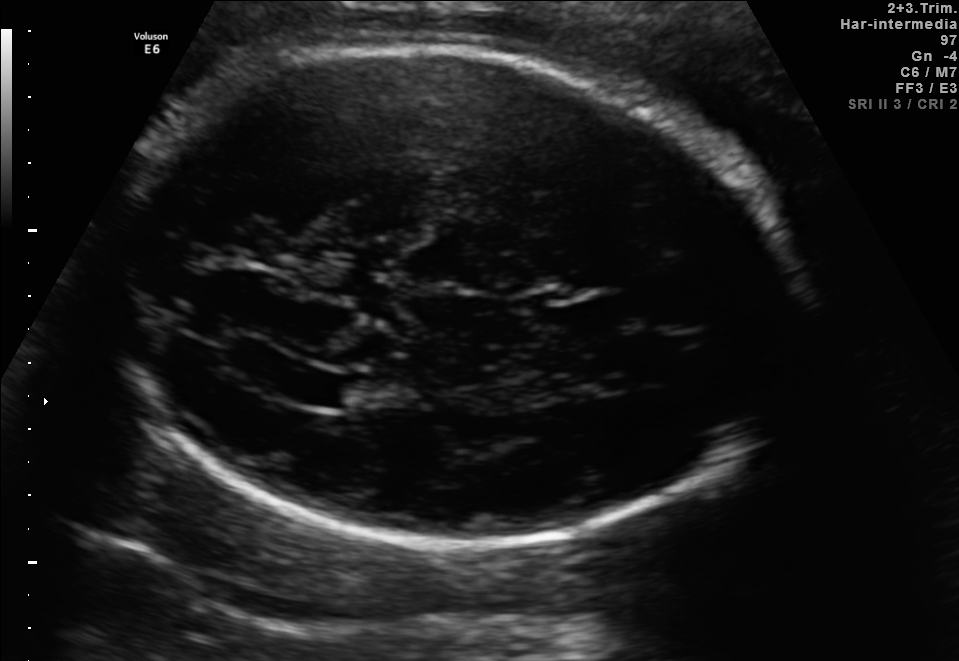
Fetal brain, trans-ventricular plane. Locate the fetal head.

Head: [99,37,808,562]